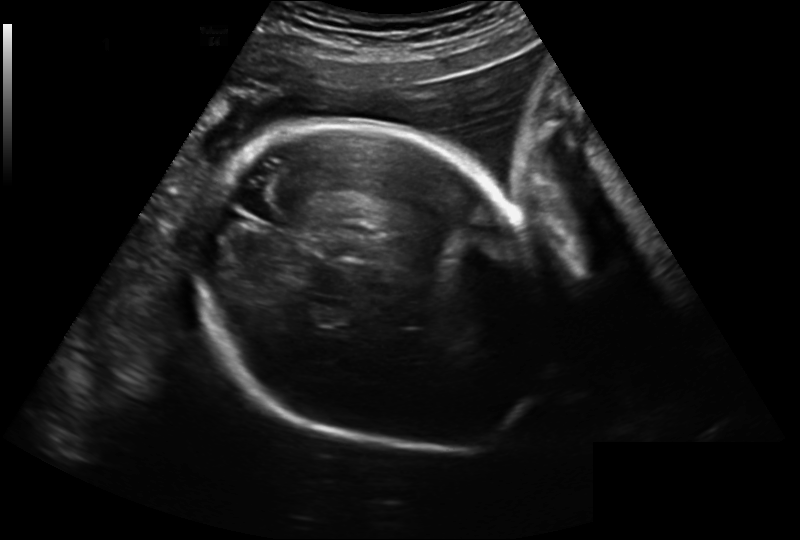
In this fetal head ultrasound, give bounding boxes for the head outline, cavum septum pellucidum (CSP), and lateral ventricle (LV), where visible. Image width: 192.8 mm.

Head: [199,119,552,453]